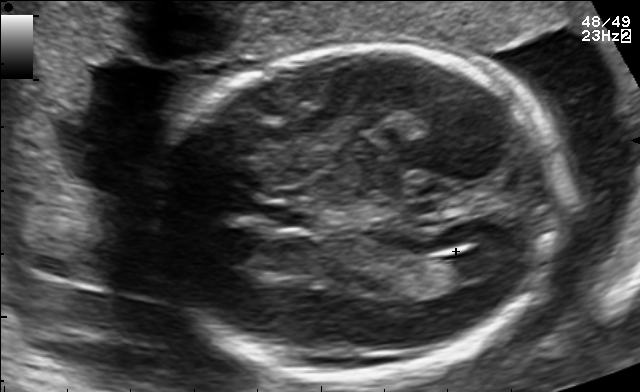
Fetal brain, trans-ventricular plane. Where is the lateral ventricle?

Lateral ventricle bounding box: [437,241,510,287]